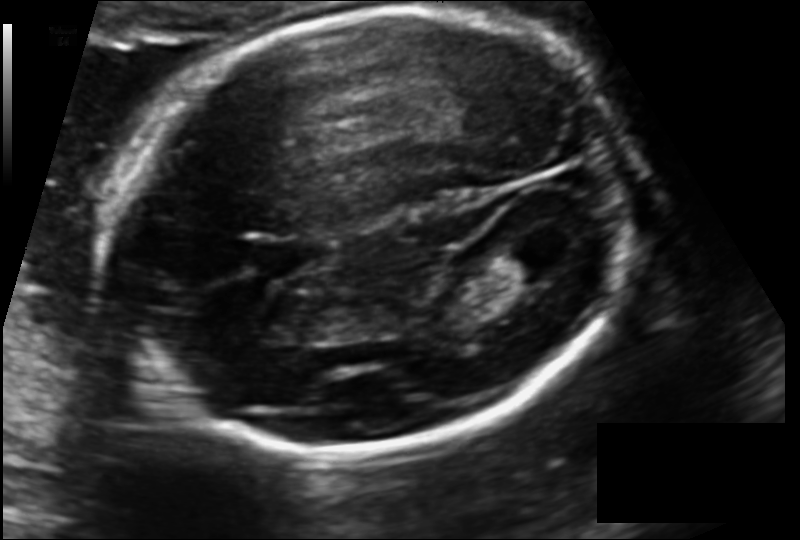
Fetal head ultrasound. Image width: 105.5 mm. Locate the fetal head and, if visible, the cavum septum pellucidum (CSP) and lateral ventricle (LV). Give bounding boxes as [x1,y1,x2,y2].

Head: [111,9,637,453]
CSP: [254,231,333,280]
Lateral ventricle: [497,221,579,292]